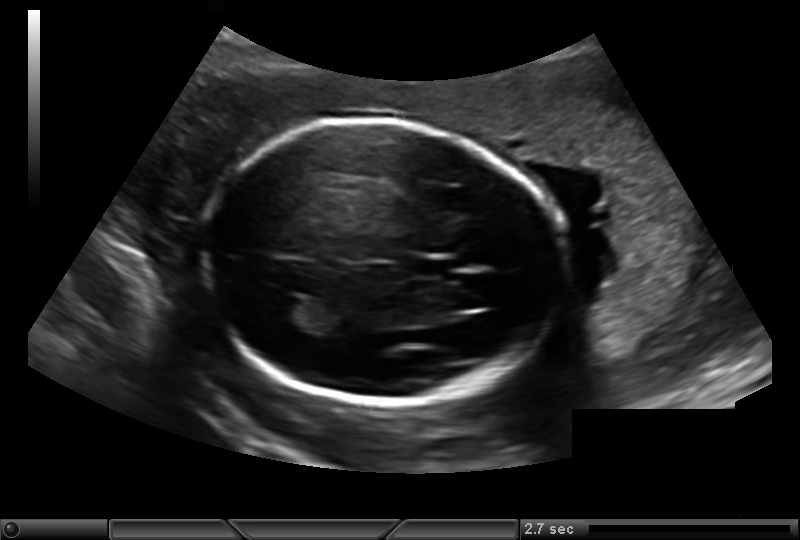
Fetal head ultrasound. Image width: 154.2 mm. Where is the cavum septum pellucidum?

CSP bounding box: [408,257,455,279]